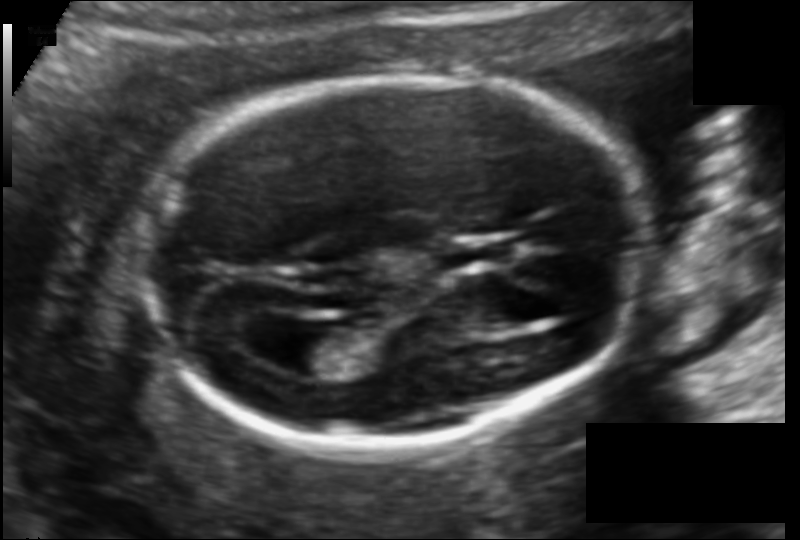
Fetal head ultrasound. Image width: 91.5 mm. Where is the fetal head?

Head bounding box: [141,77,646,447]